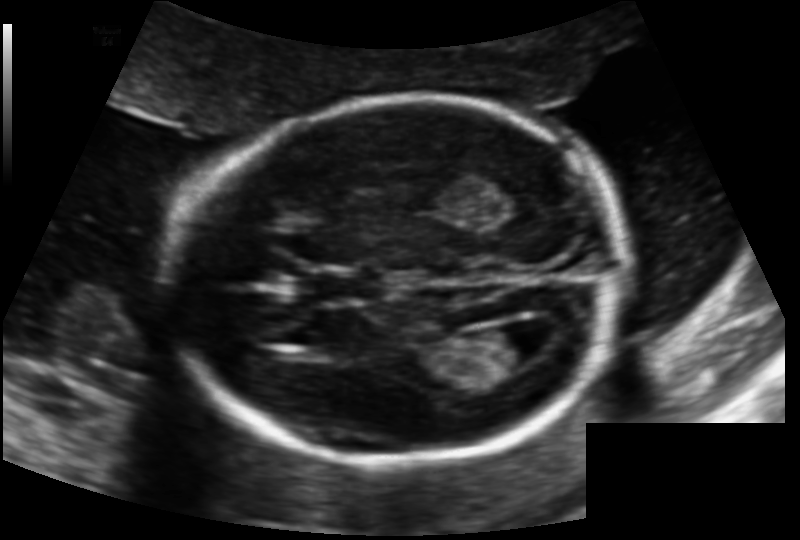
From this fetal ultrasound, estimate the head circumference (image width 104.9 mm).

Head circumference: 174.9 mm.